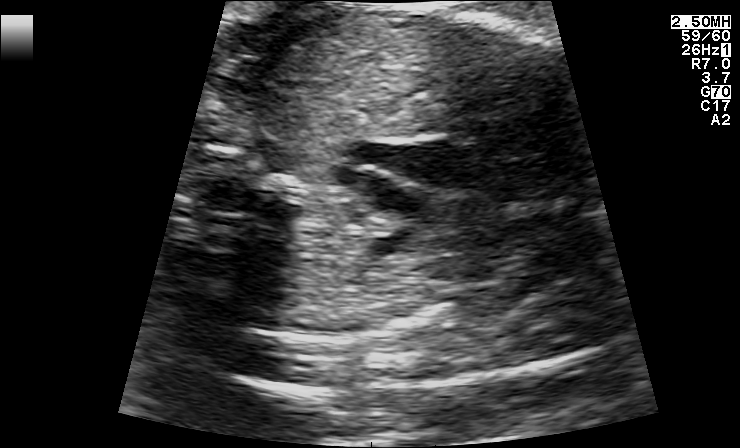
Classify this ultrasound image as one of these — fetal abdomen, fetal brain, fetal femur, fetal thorax, maternal cervix, or other. If it's fetal brain and one of the three standard brain planes (trans-thalamic, trans-cerebellum, trans-ventricular), name which.

Other